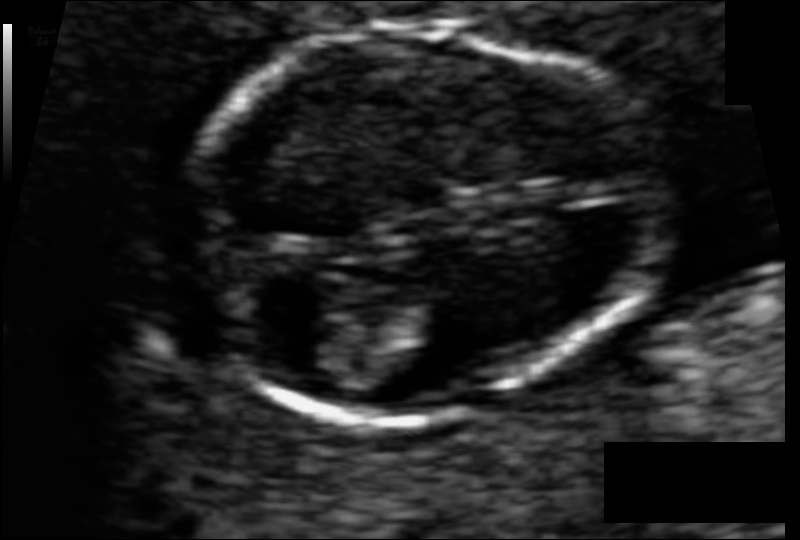
From this fetal ultrasound, estimate the head circumference (image width 43.8 mm).

Head circumference: 75.9 mm.